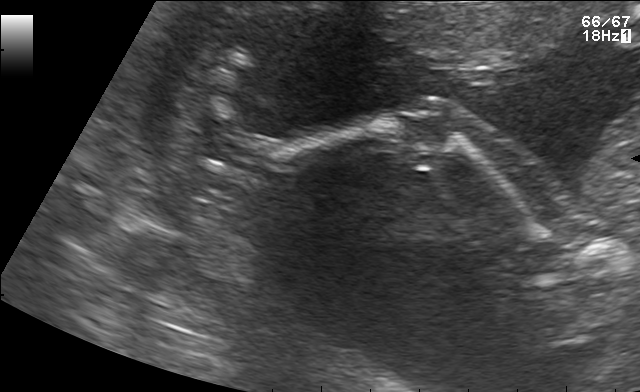
Which standard ultrasound plane is shown: fetal abdomen, fetal brain, fetal femur, fetal thorax, maternal cervix, or other? If it's fetal brain and one of the three standard brain planes (trans-thalamic, trans-cerebellum, trans-ventricular), name which.

Other